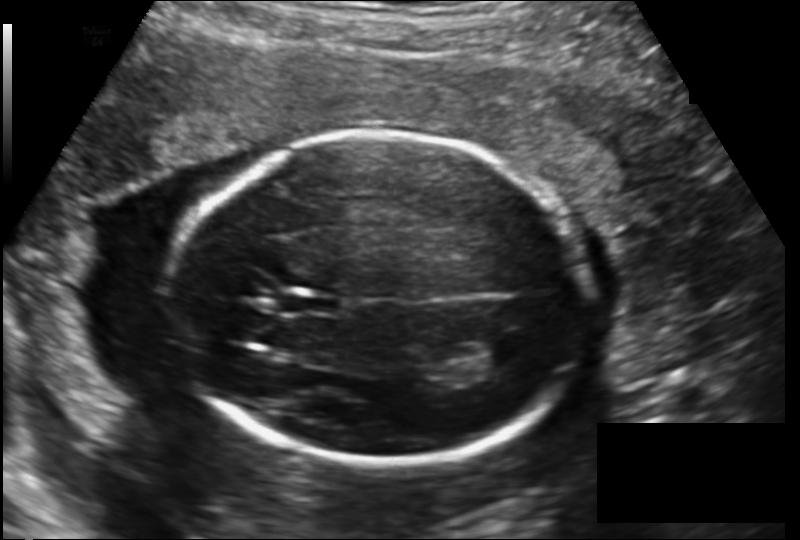
Fetal head ultrasound. Image width: 130.6 mm. Locate the fetal head and, if visible, the cavum septum pellucidum (CSP) and lateral ventricle (LV). Give bounding boxes as [x1,y1,x2,y2].

Head: [167,133,593,464]
CSP: [280,291,335,314]
Lateral ventricle: [475,329,529,371]